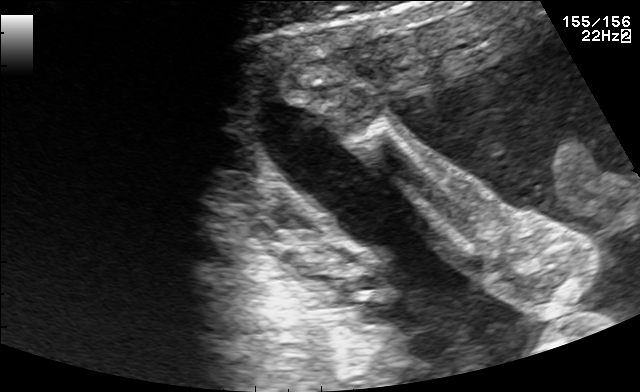
Classify this ultrasound image as one of these — fetal abdomen, fetal brain, fetal femur, fetal thorax, maternal cervix, or other. If it's fetal brain and one of the three standard brain planes (trans-thalamic, trans-cerebellum, trans-ventricular), name which.

Other